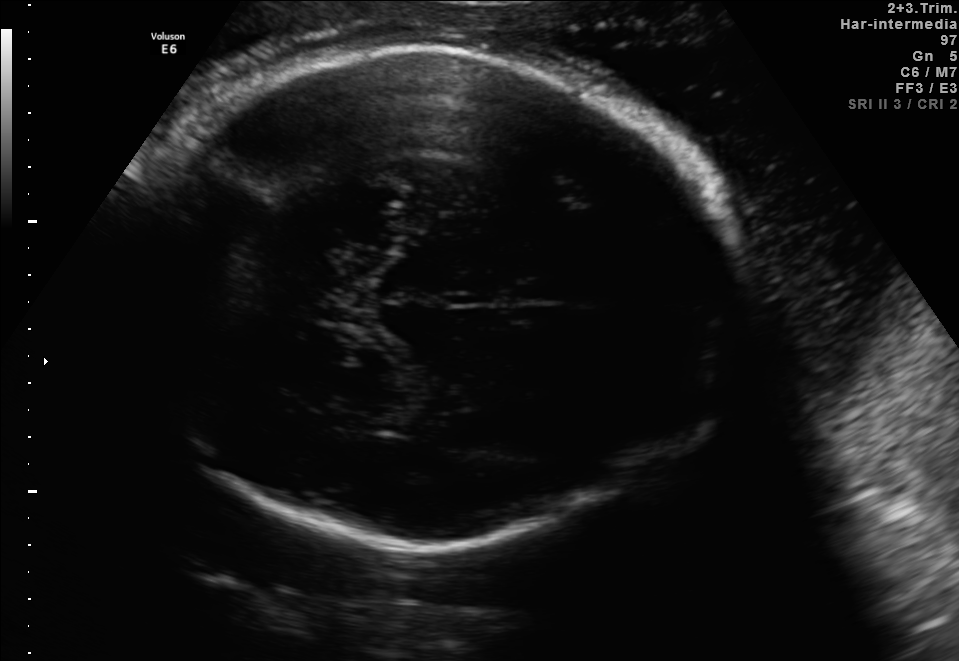
Fetal brain, trans-thalamic plane. Give [x1,y1,x2,y2] bounding boxes for each visible structure among: fetal head, CSP, LV.

Head: [111,45,742,546]